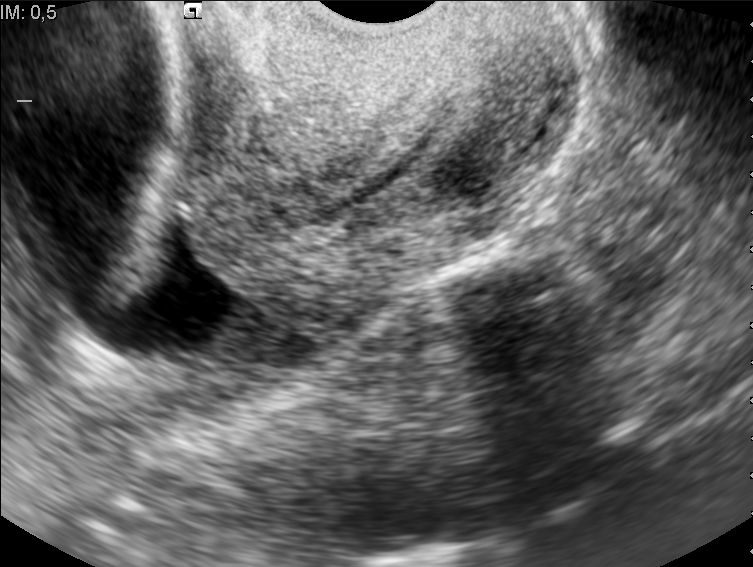
Classify this ultrasound image as one of these — fetal abdomen, fetal brain, fetal femur, fetal thorax, maternal cervix, or other. If it's fetal brain and one of the three standard brain planes (trans-thalamic, trans-cerebellum, trans-ventricular), name which.

Maternal cervix